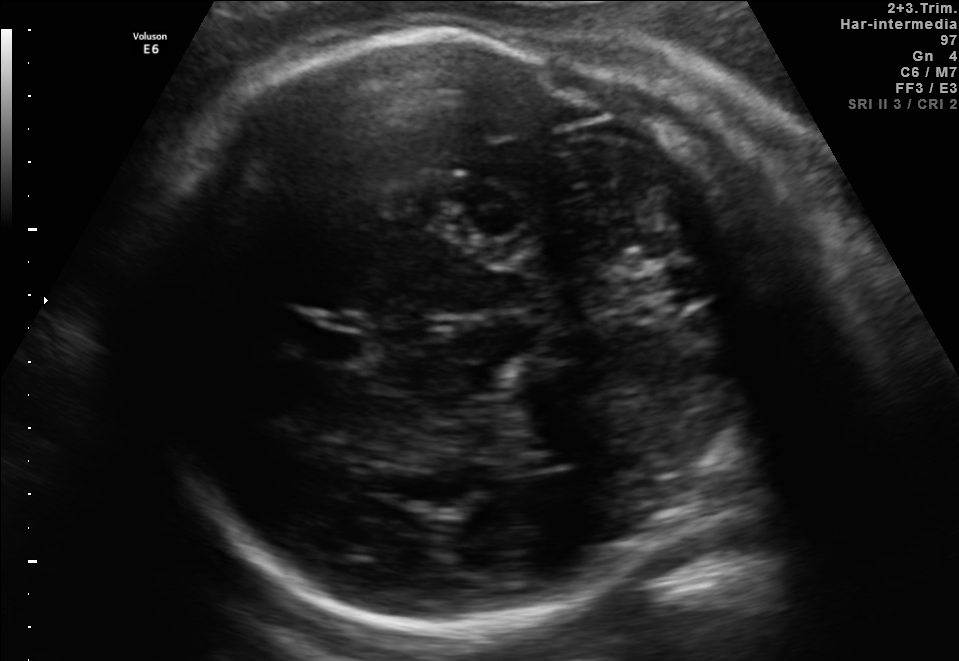
In this fetal brain, trans-thalamic plane, give the bounding box of the cavum septum pellucidum.

[300,328,367,365]